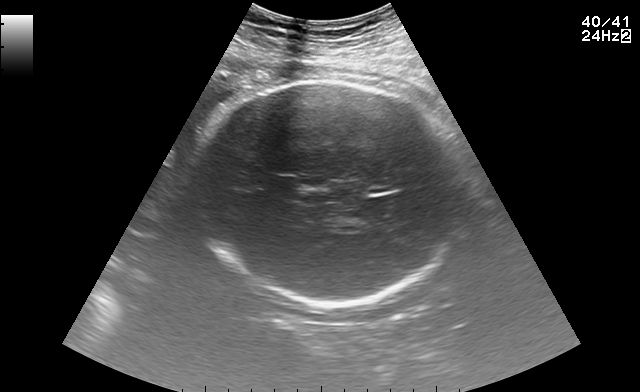
Fetal brain, trans-thalamic plane. Give [x1,y1,x2,y2] bounding boxes for each visible structure among: fetal head, CSP, LV.

Head: [194,81,460,309]